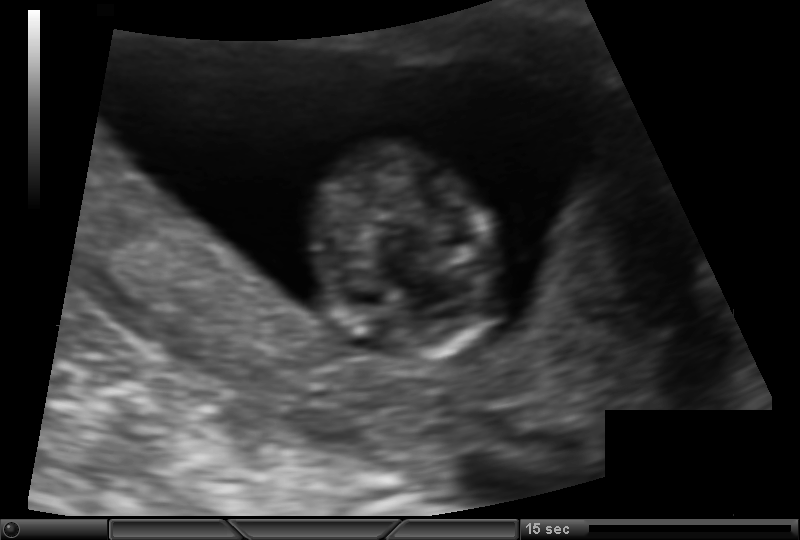
Estimate the fetal head circumference from this 2D ultrasound. Image width: 84.2 mm.

Head circumference: 73.2 mm.